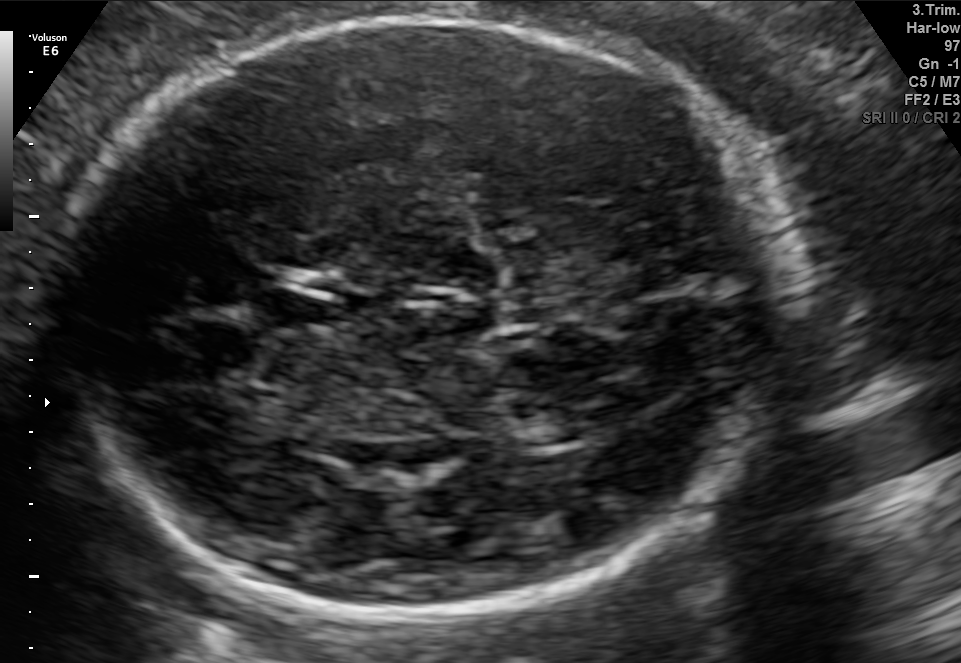
Fetal brain, trans-thalamic plane. Where is the cavum septum pellucidum?

CSP bounding box: [251,283,335,336]